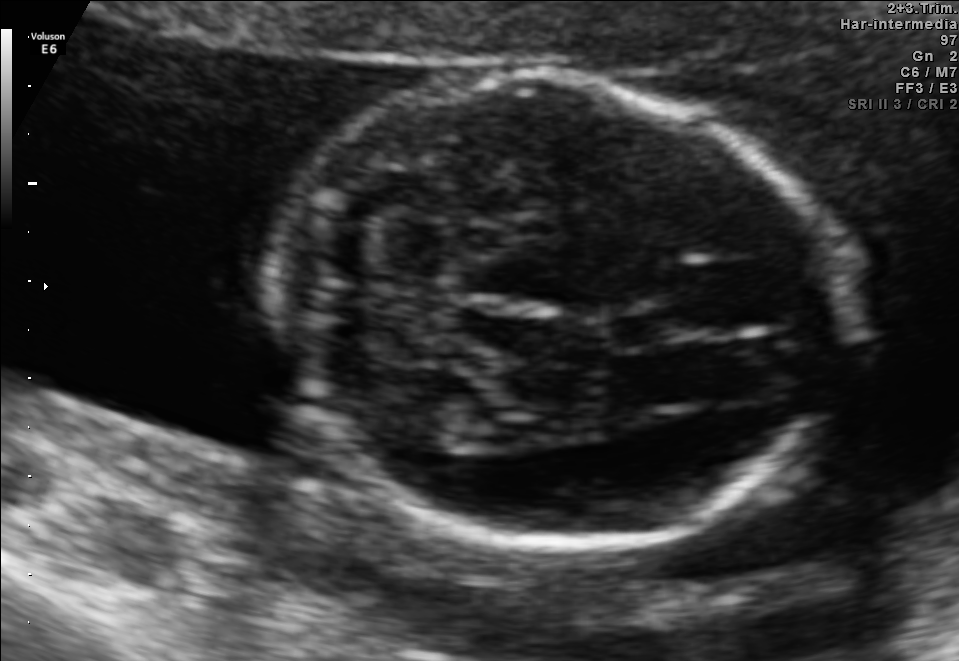
Fetal brain, trans-cerebellum plane. Give [x1,y1,x2,y2] bounding boxes for each visible structure among: fetal head, CSP, LV.

Head: [267,78,842,543]
CSP: [602,303,685,354]